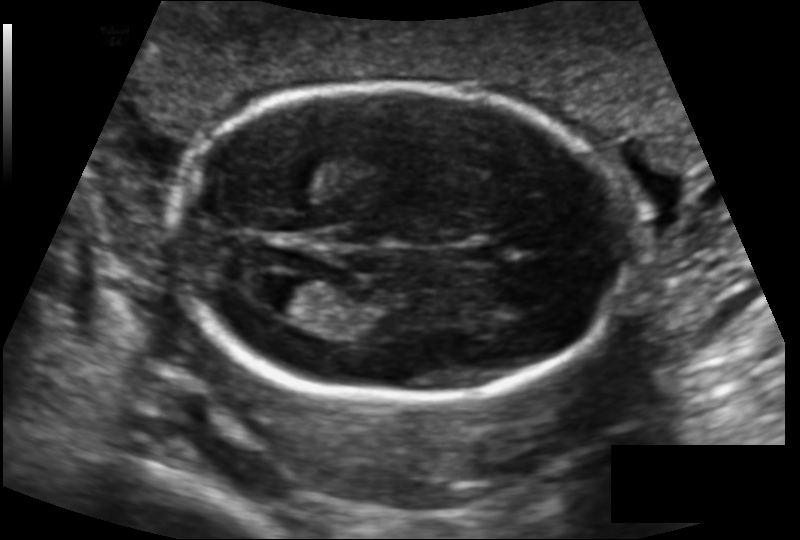
In this fetal head ultrasound, give the bounding box of the fetal head. Image width: 104.8 mm.

[173,83,634,400]